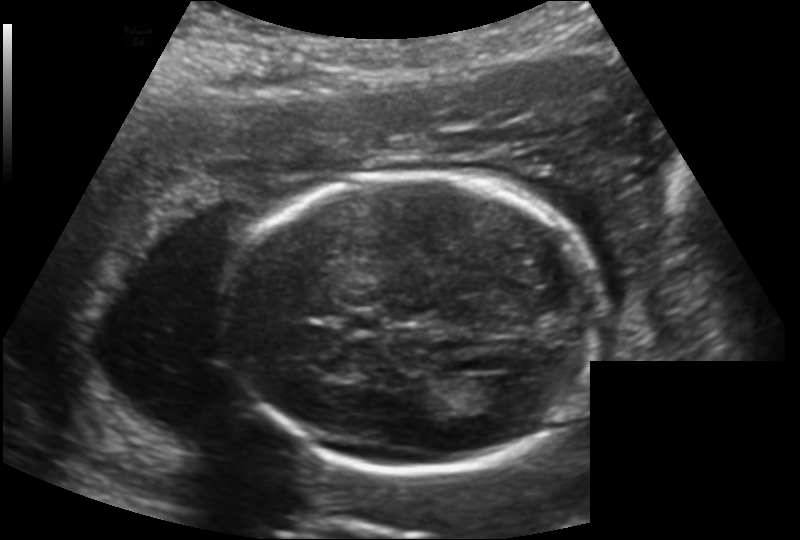
Fetal head ultrasound. Image width: 135.0 mm. Where is the lateral ventricle?

Lateral ventricle bounding box: [467,377,524,415]